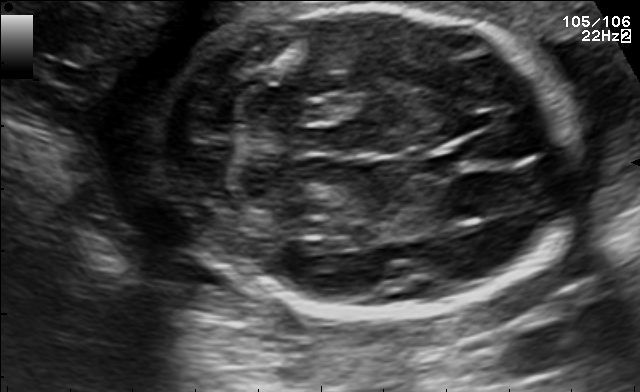
Fetal brain, trans-cerebellum plane. Where is the cavum septum pellucidum?

CSP bounding box: [415,142,476,184]